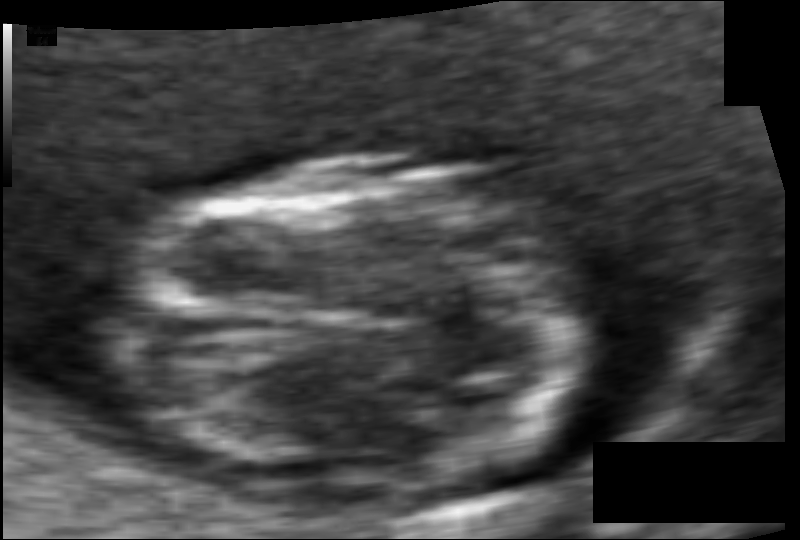
Fetal head ultrasound. Image width: 39.5 mm. Give [x1,y1,x2,y2] bounding boxes for each visible structure among: fetal head, CSP, LV.

Head: [112,164,601,495]